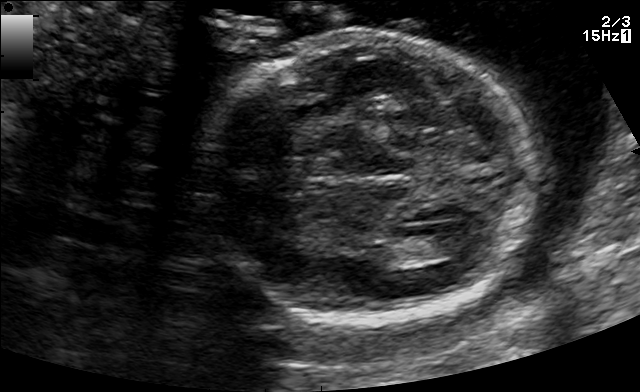
Fetal brain, trans-ventricular plane. Locate the fetal head.

Head: [190,26,544,330]